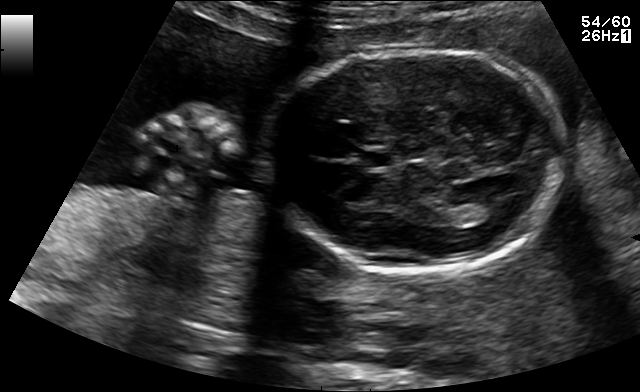
Fetal brain, trans-thalamic plane. Locate the fetal head and, if visible, the cavum septum pellucidum (CSP) and lateral ventricle (LV). Give bounding boxes as [x1,y1,x2,y2].

Head: [264,50,565,270]
CSP: [362,151,395,168]
Lateral ventricle: [470,195,515,225]